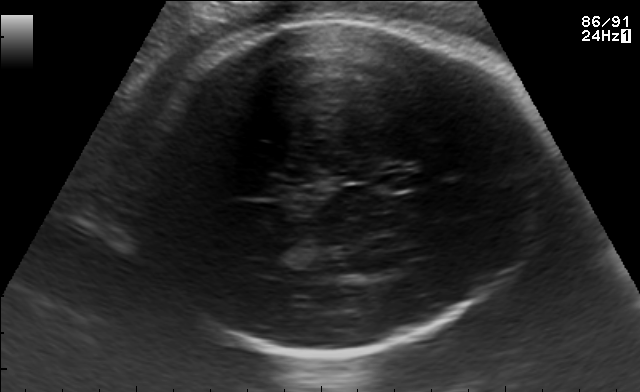
In this fetal brain, trans-thalamic plane, give the bounding box of the cavum septum pellucidum.

[380,167,426,194]